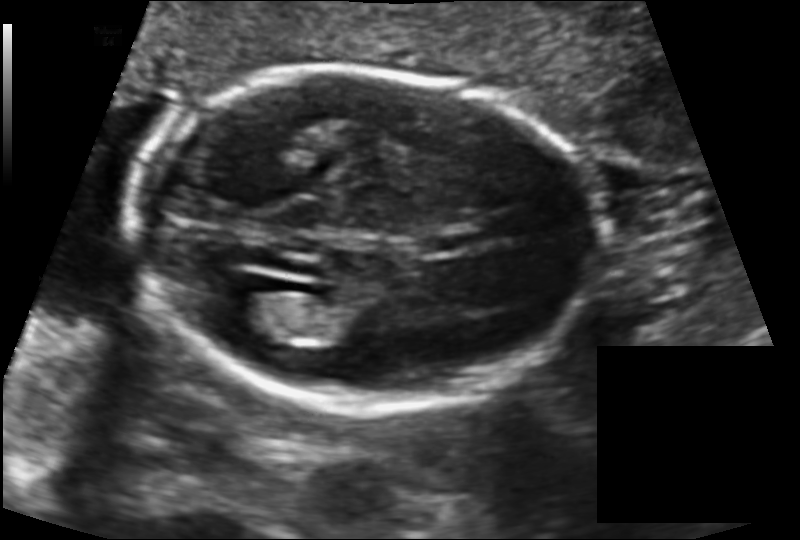
Fetal head ultrasound. Image width: 105.0 mm. Where is the fetal head?

Head bounding box: [133,73,604,410]